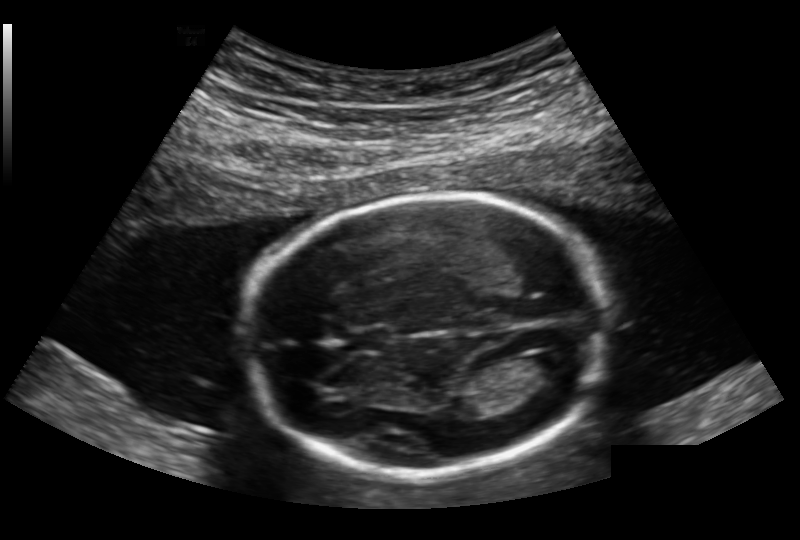
Fetal head ultrasound. Image width: 134.4 mm. Where is the lateral ventricle?

Lateral ventricle bounding box: [521,346,578,387]